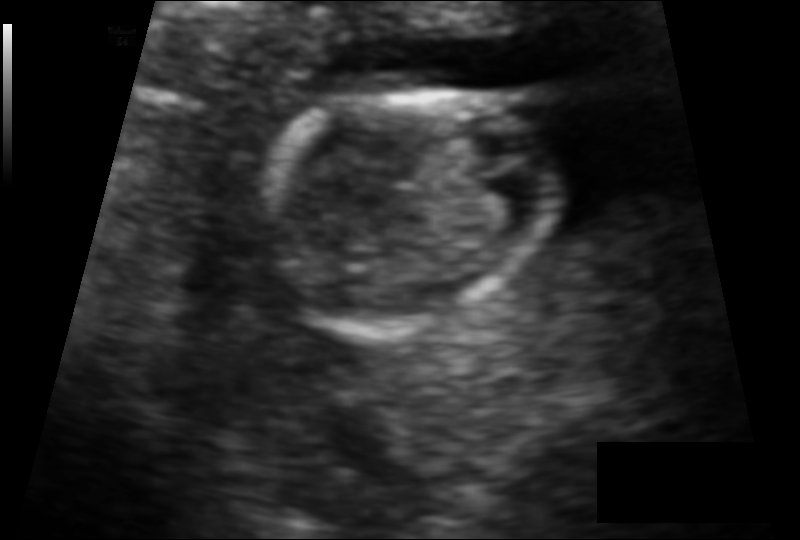
Measure the fetal head circumference shown in this ultrasound image. Image width: 73.2 mm.

Head circumference: 79.3 mm.